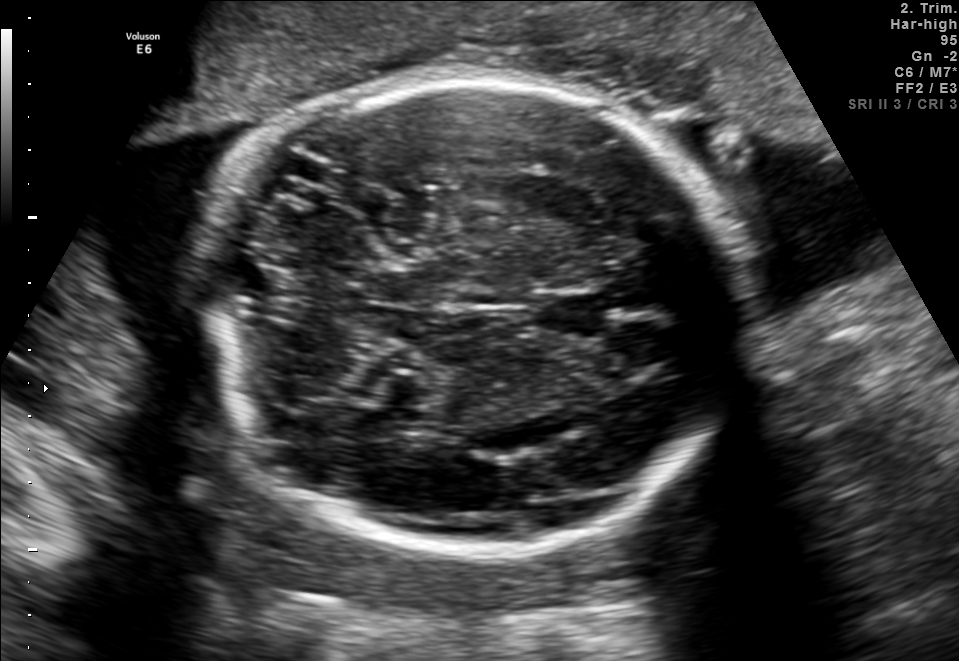
Fetal brain, trans-cerebellum plane. Locate the fetal head.

Head: [204,76,733,557]